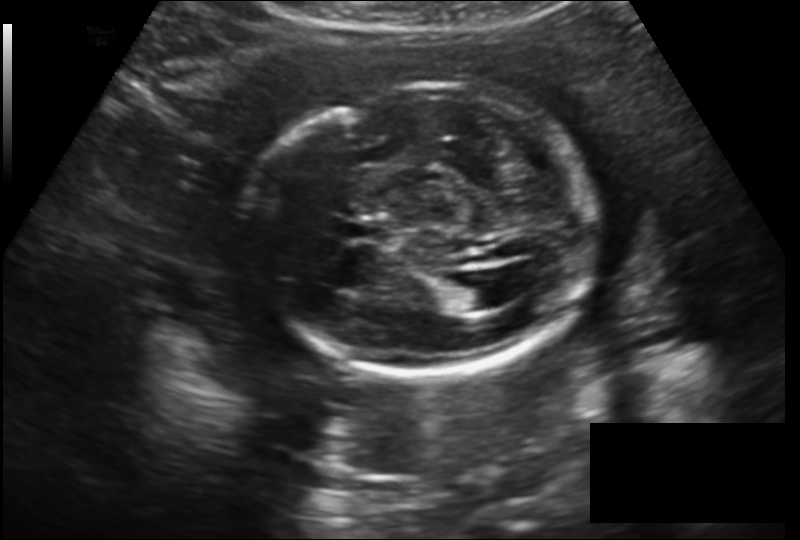
From this fetal ultrasound, estimate the head circumference (image width 145.7 mm).

Head circumference: 191.7 mm.